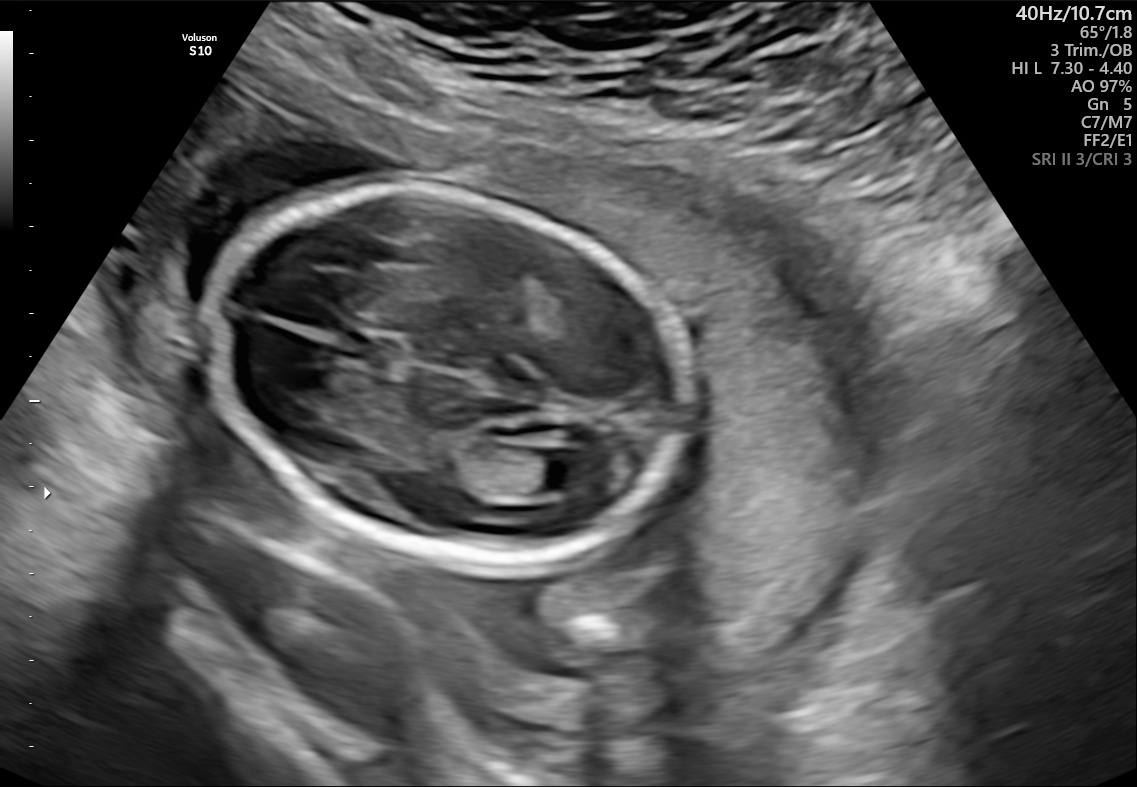
Fetal brain, trans-ventricular plane. Where is the cavum septum pellucidum?

CSP bounding box: [340,329,391,370]